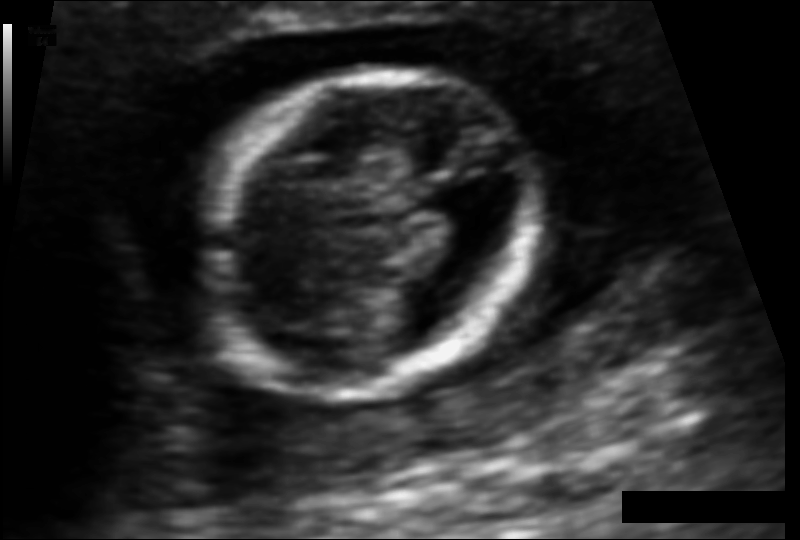
Measure the fetal head circumference shown in this ultrasound image. Image width: 73.5 mm.

Head circumference: 98.7 mm.